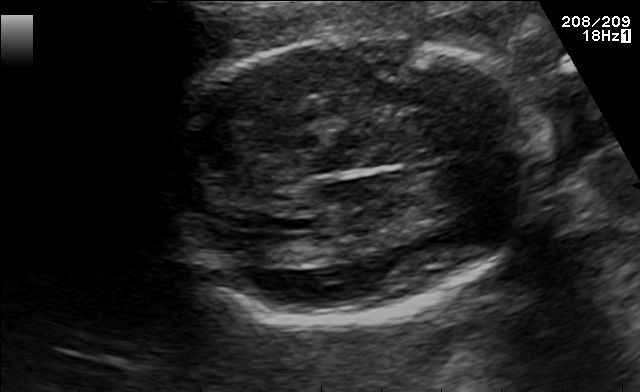
Fetal brain, trans-thalamic plane. Where is the lateral ventricle?

Lateral ventricle bounding box: [246,234,314,264]